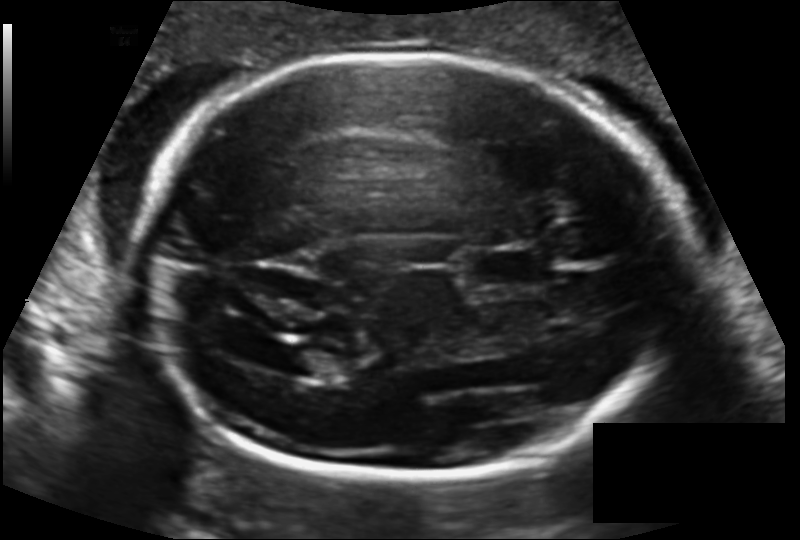
Fetal head ultrasound. Image width: 112.0 mm. Where is the lateral ventricle?

Lateral ventricle bounding box: [280,343,341,380]